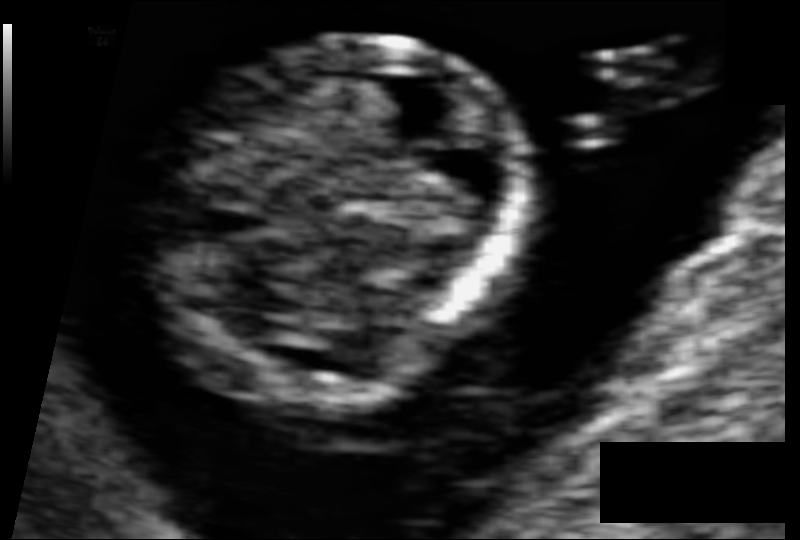
In this fetal head ultrasound, give bounding boxes for the head outline, cavum septum pellucidum (CSP), and lateral ventricle (LV), where visible. Image width: 43.4 mm.

Head: [142,36,525,408]